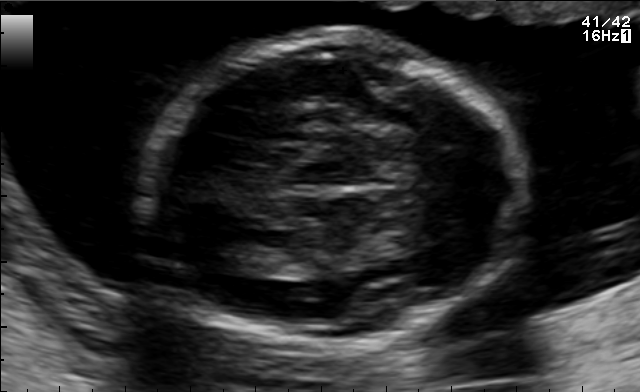
Fetal brain, trans-thalamic plane. Locate the fetal head.

Head: [136,35,529,351]